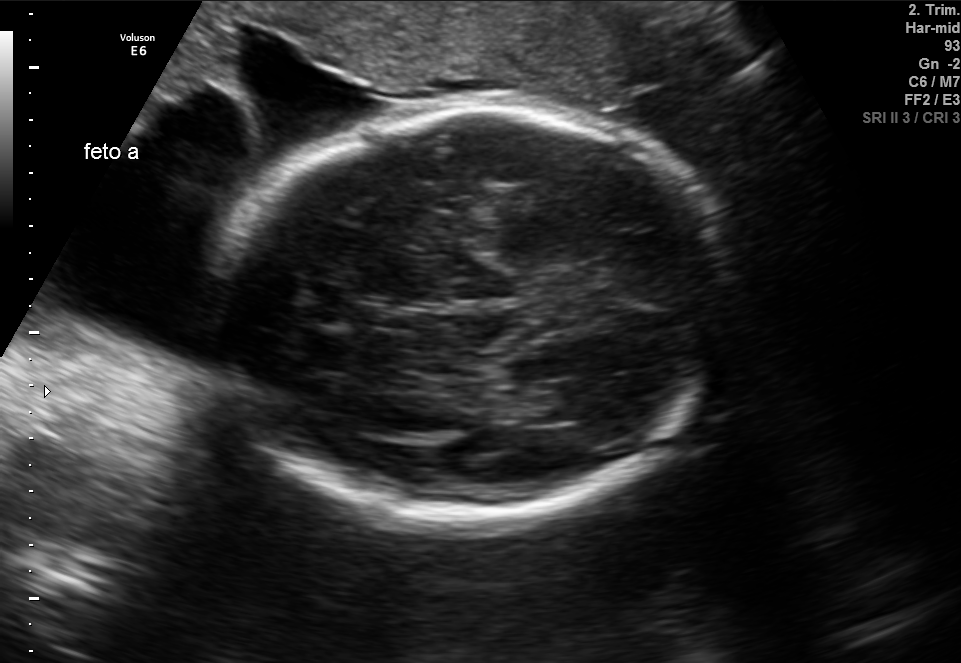
Fetal brain, trans-thalamic plane. Locate the fetal head.

Head: [219,108,728,513]